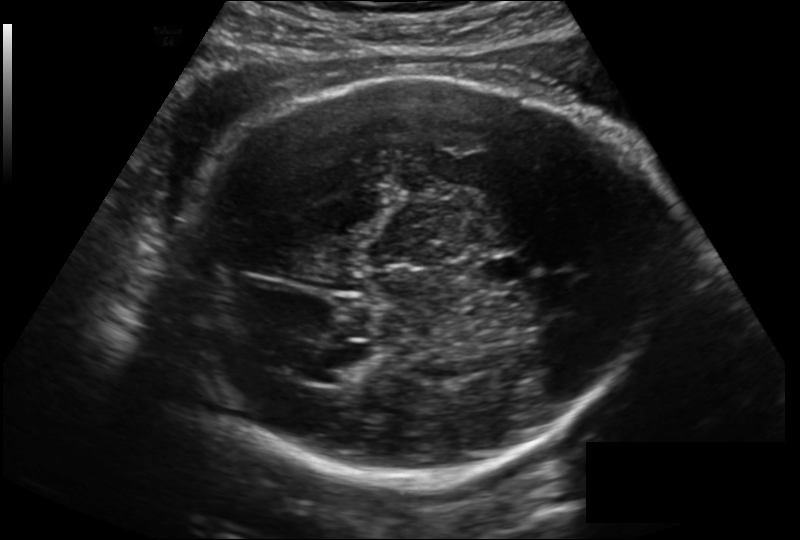
Measure the fetal head circumference shown in this ultrasound image. Image width: 159.3 mm.

Head circumference: 281.7 mm.